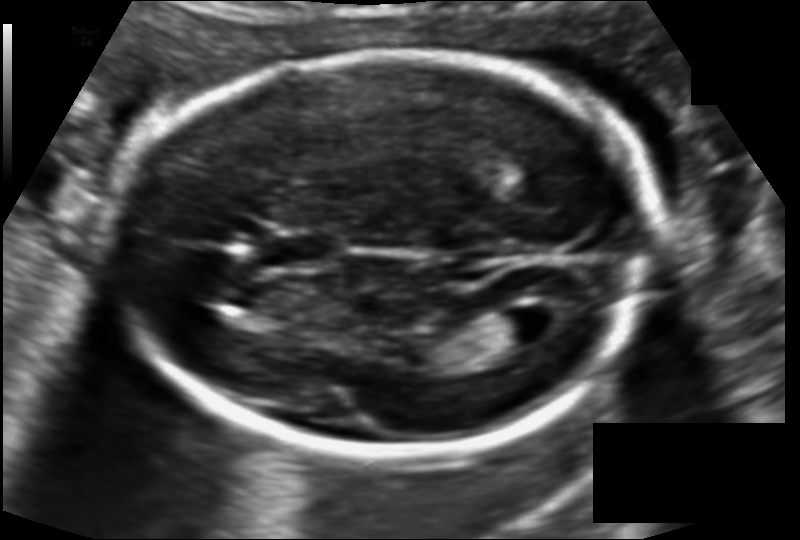
Fetal head ultrasound. Image width: 92.2 mm. Where is the fetal head?

Head bounding box: [108,53,653,451]